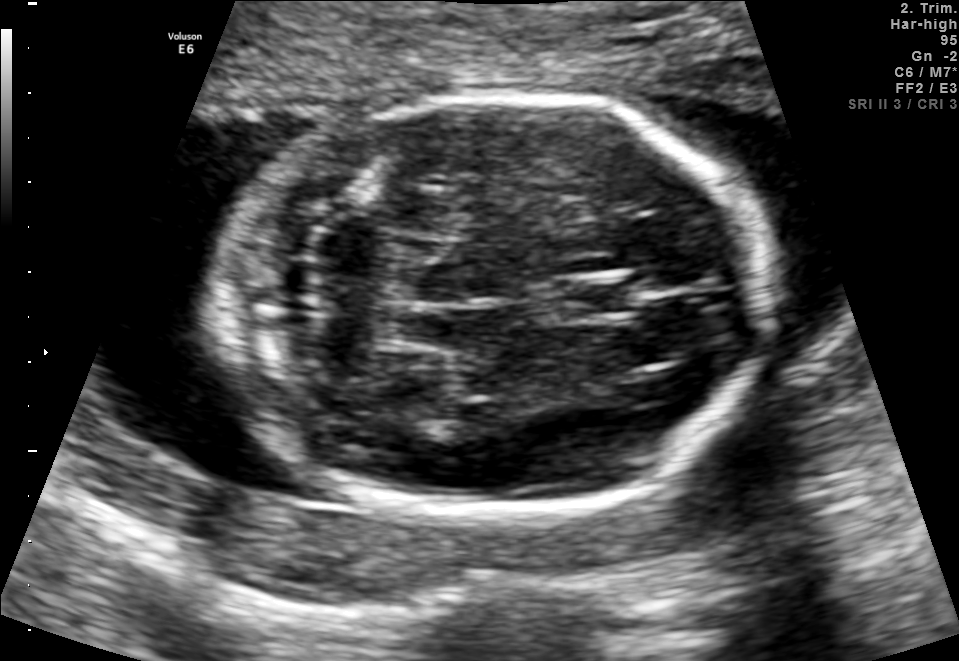
In this fetal brain, trans-cerebellum plane, give the bounding box of the fetal head.

[210,95,773,518]